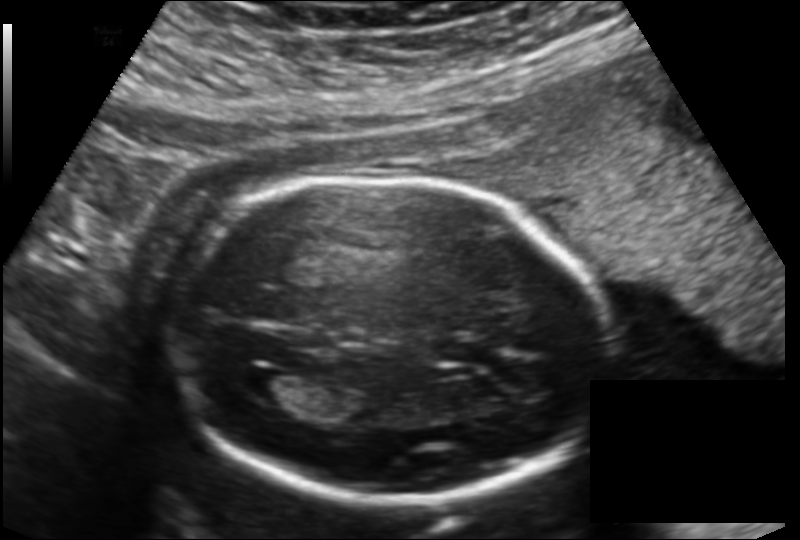
Measure the fetal head circumference shown in this ultrasound image. Image width: 120.4 mm.

Head circumference: 183.0 mm.